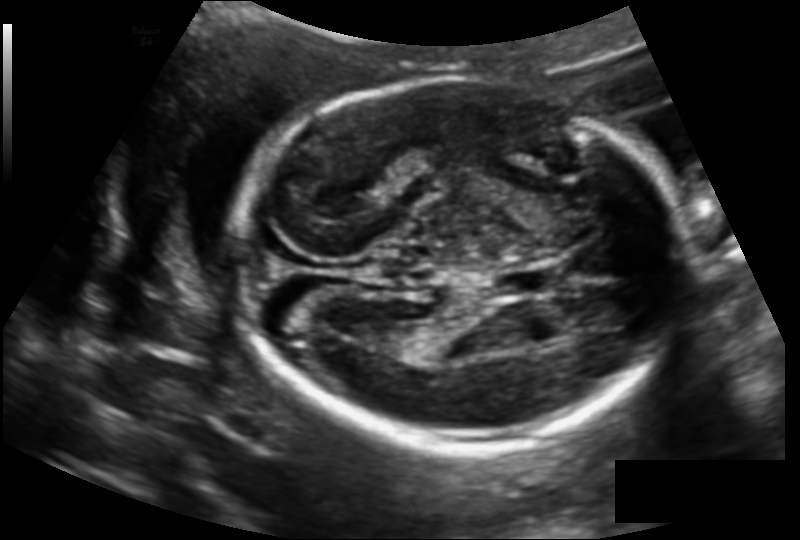
Fetal head ultrasound. Image width: 116.1 mm. Locate the cavum septum pellucidum.

CSP: [488,263,559,302]